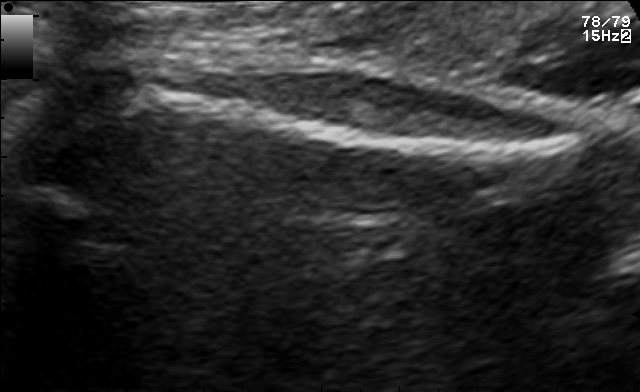
Classify this ultrasound image as one of these — fetal abdomen, fetal brain, fetal femur, fetal thorax, maternal cervix, or other. If it's fetal brain and one of the three standard brain planes (trans-thalamic, trans-cerebellum, trans-ventricular), name which.

Fetal femur